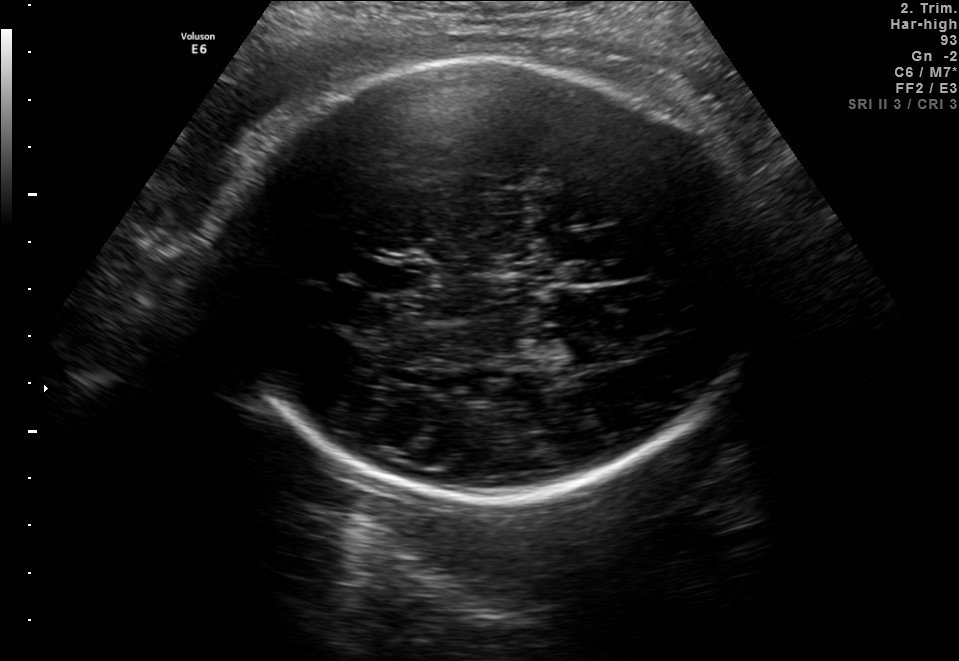
Fetal brain, trans-thalamic plane. Locate the cavum septum pellucidum.

CSP: [355,259,409,295]